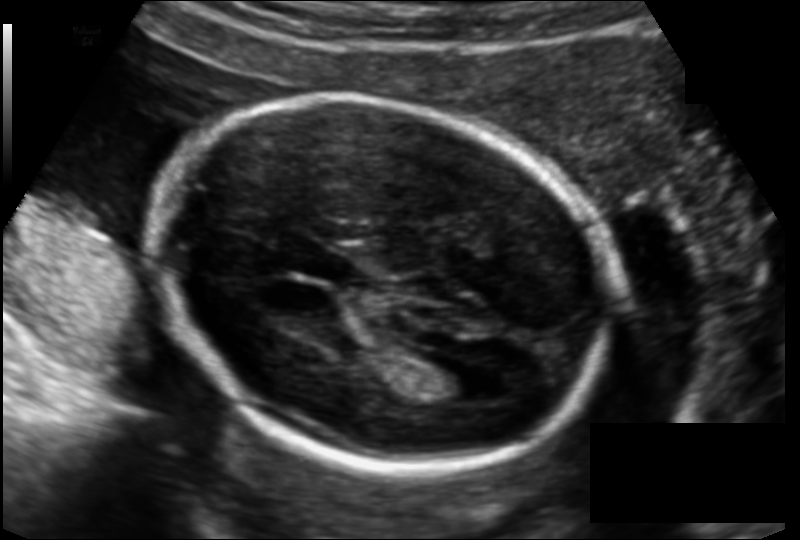
From this fetal ultrasound, estimate the head circumference (image width 107.7 mm).

Head circumference: 180.3 mm.